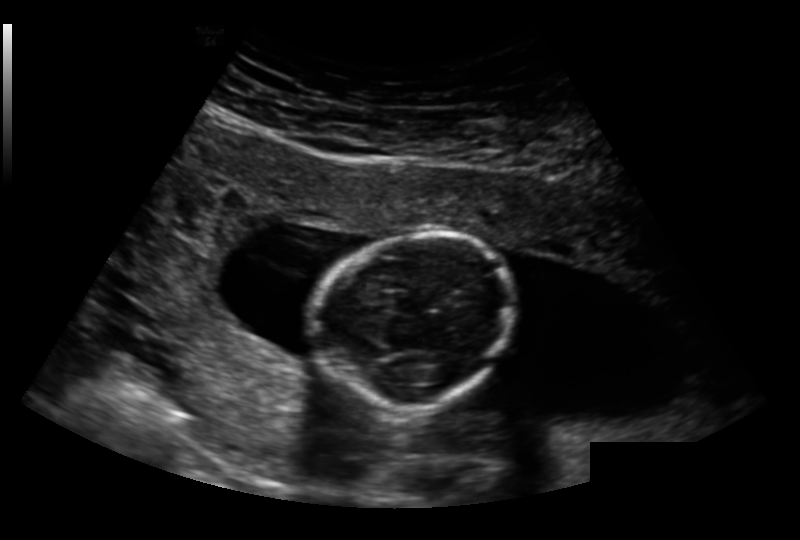
Fetal head ultrasound. Image width: 152.4 mm. Where is the fetal head?

Head bounding box: [319,233,516,410]